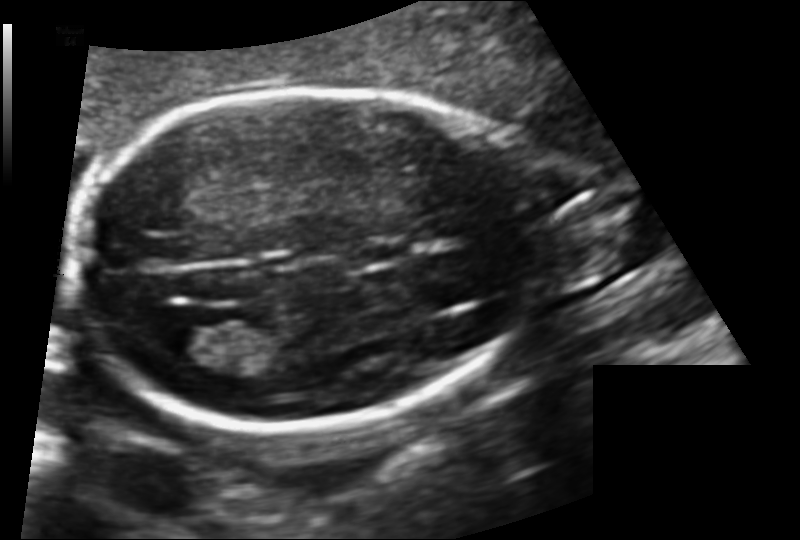
Fetal head ultrasound. Image width: 102.4 mm. Locate the fetal head and, if visible, the cavum septum pellucidum (CSP) and lateral ventricle (LV). Give bounding boxes as [x1,y1,x2,y2].

Head: [80,90,545,427]
Lateral ventricle: [167,319,246,363]